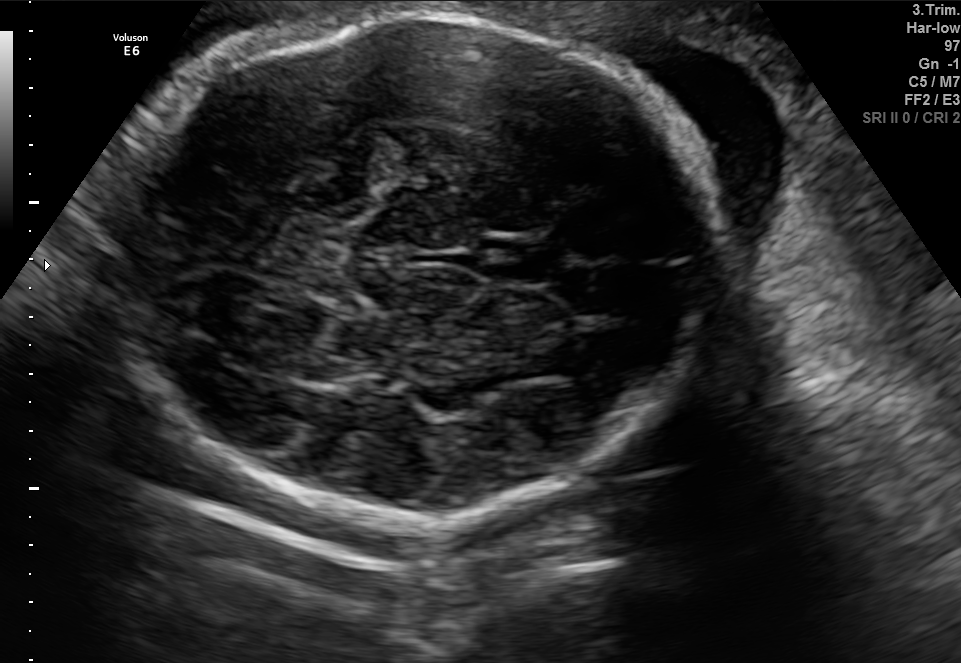
Fetal brain, trans-thalamic plane. Where is the cavum septum pellucidum?

CSP bounding box: [481,240,548,281]